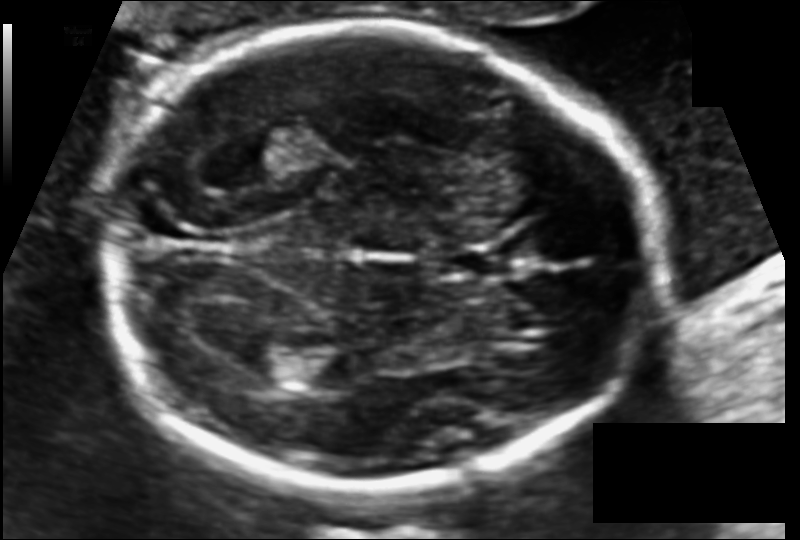
Fetal head ultrasound. Image width: 87.7 mm. Locate the fetal head and, if visible, the cavum septum pellucidum (CSP) and lateral ventricle (LV). Give bounding boxes as [x1,y1,x2,y2].

Head: [104,25,652,490]
CSP: [438,242,513,281]
Lateral ventricle: [242,348,309,386]